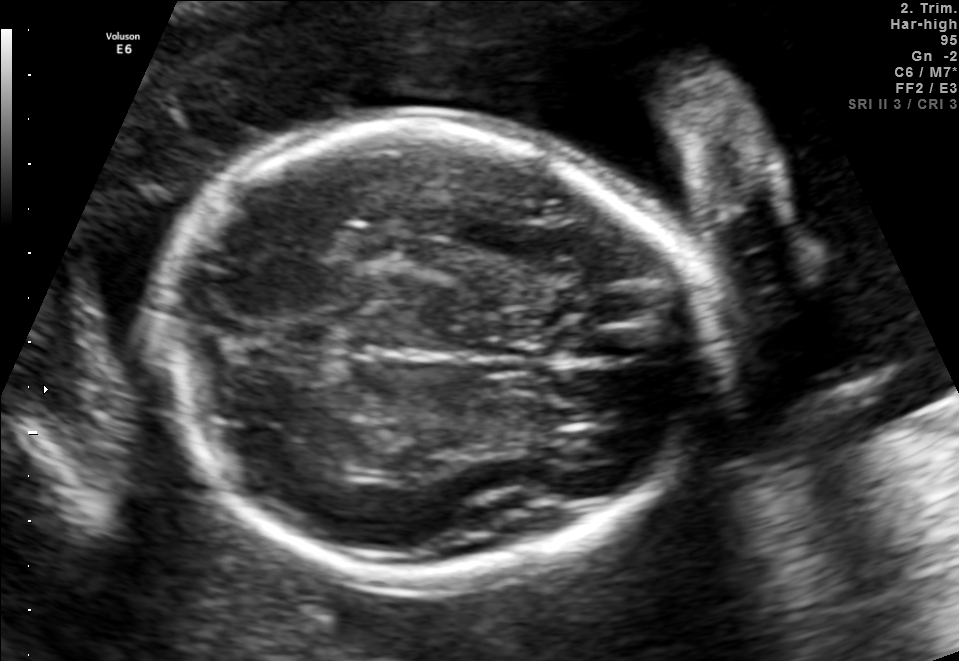
Fetal brain, trans-thalamic plane. Give [x1,y1,x2,y2] bounding boxes for each visible structure among: fetal head, CSP, LV.

Head: [160,120,707,577]